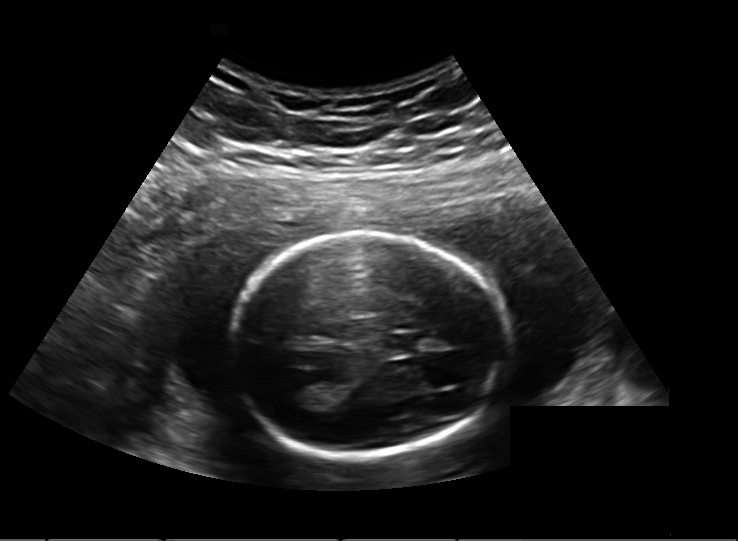
Fetal head ultrasound. Image width: 149.5 mm. Where is the fetal head?

Head bounding box: [232,232,503,456]